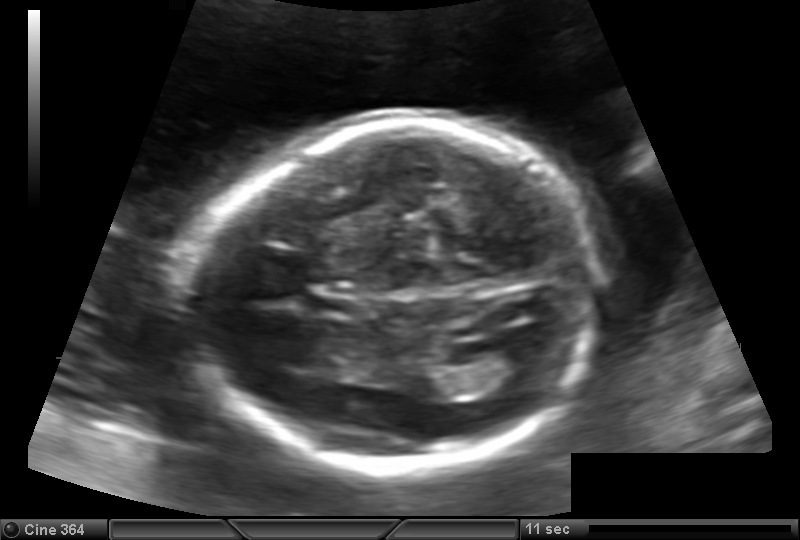
Fetal head ultrasound. Image width: 115.2 mm. Where is the fetal head?

Head bounding box: [200,120,595,471]